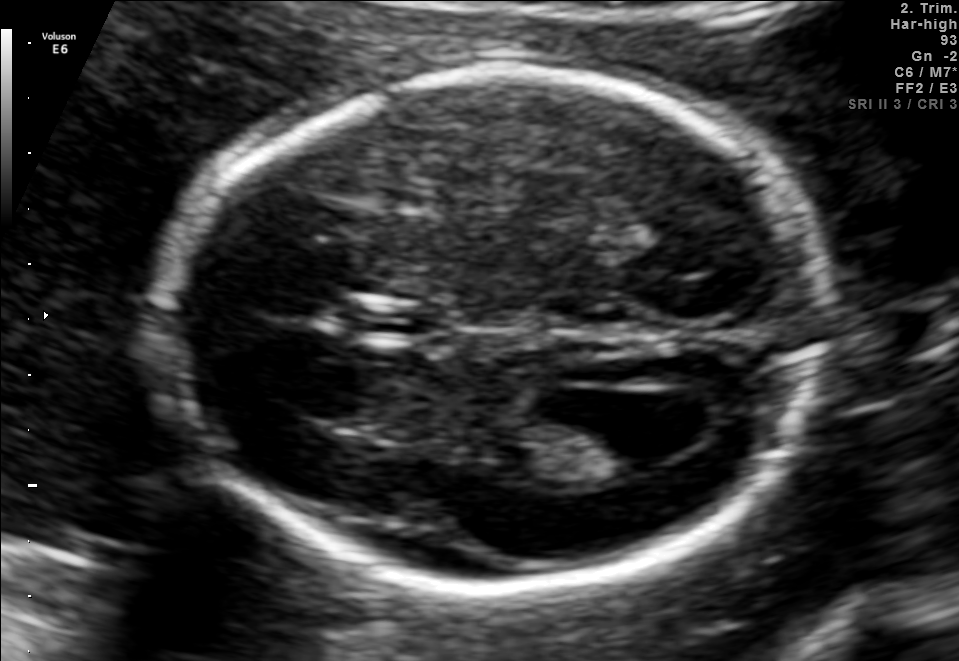
In this fetal brain, trans-ventricular plane, give the bounding box of the cavum septum pellucidum.

[333,291,462,358]